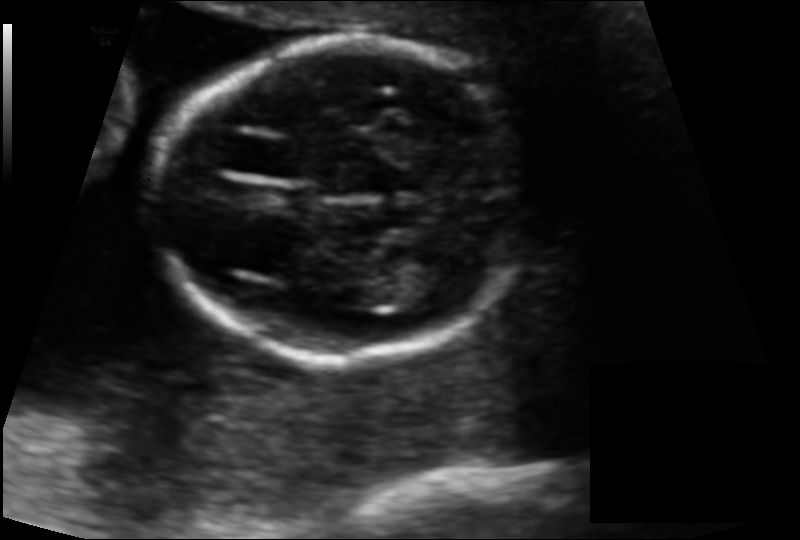
Estimate the fetal head circumference from this 2D ultrasound. Image width: 92.0 mm.

Head circumference: 131.2 mm.